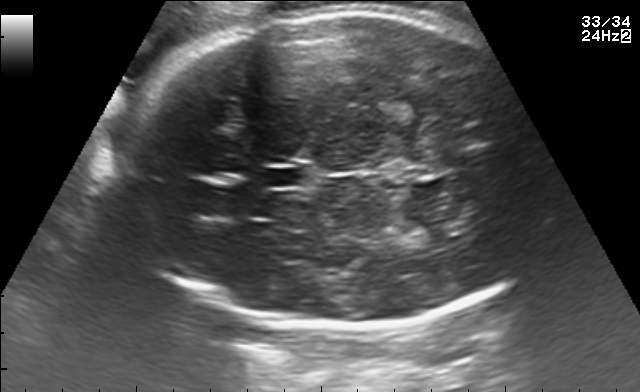
Fetal brain, trans-thalamic plane. Where is the cavum septum pellucidum?

CSP bounding box: [264,169,306,186]